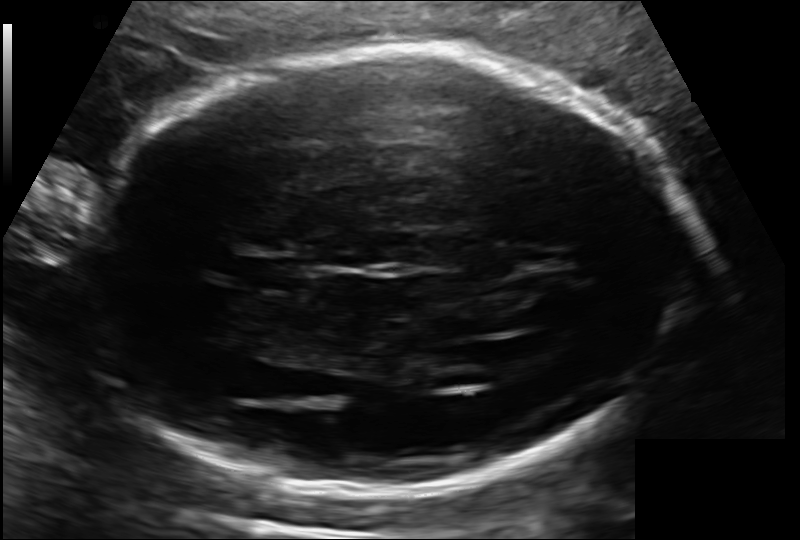
Fetal head ultrasound. Image width: 114.4 mm. Locate the lateral ventricle.

Lateral ventricle: [507,320,591,381]